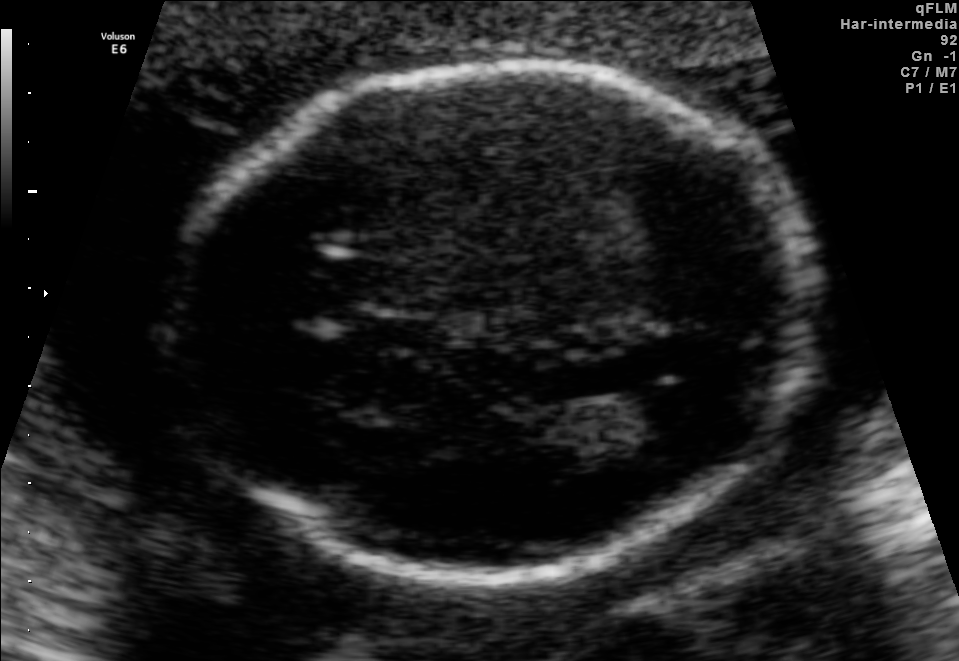
Fetal brain, trans-ventricular plane. Give [x1,y1,x2,y2] bounding boxes for each visible structure among: fetal head, CSP, LV.

Head: [159,58,826,589]